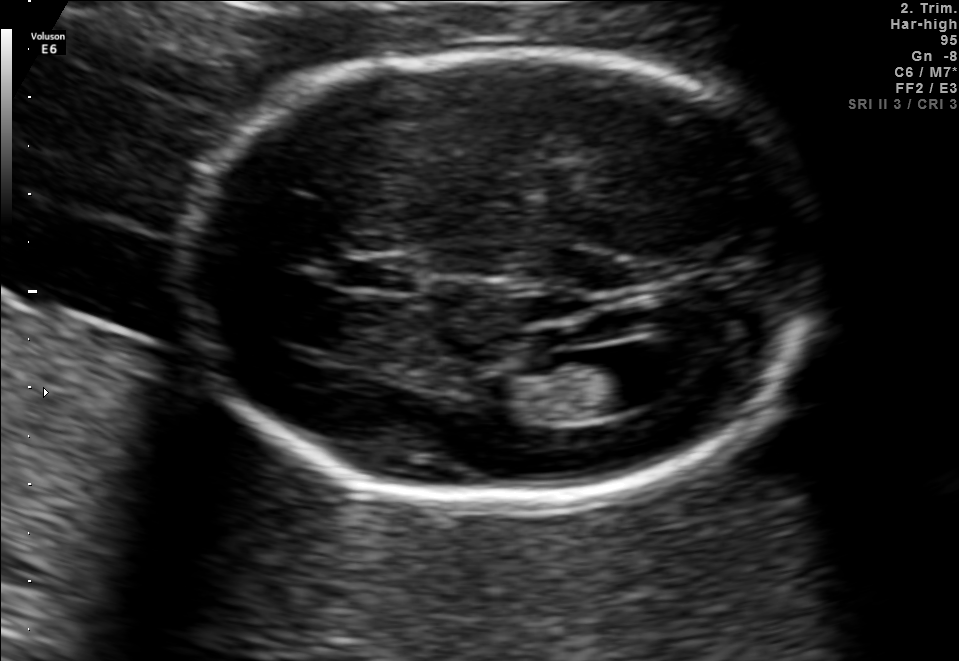
Fetal brain, trans-ventricular plane. Where is the fetal head?

Head bounding box: [174,44,823,507]